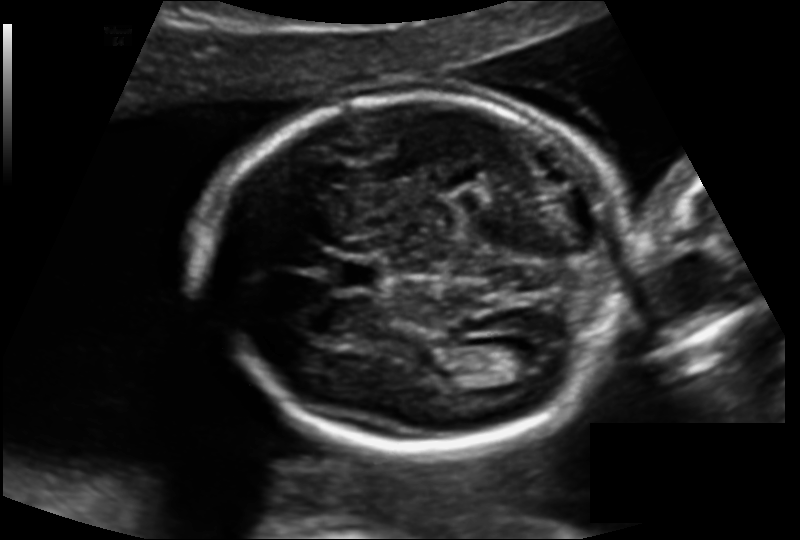
In this fetal head ultrasound, give the bounding box of the cavum septum pellucidum. Image width: 110.2 mm.

[334,259,379,291]